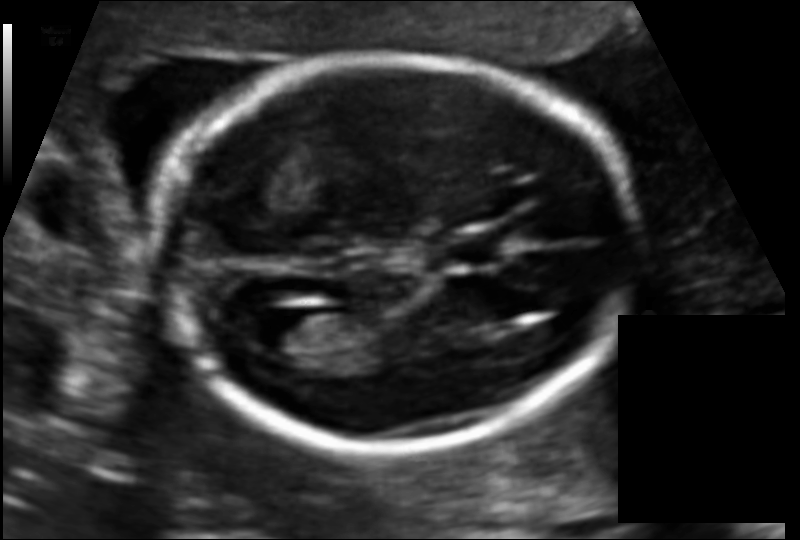
Fetal head ultrasound. Image width: 87.1 mm. Where is the cavum septum pellucidum?

CSP bounding box: [443,234,501,268]